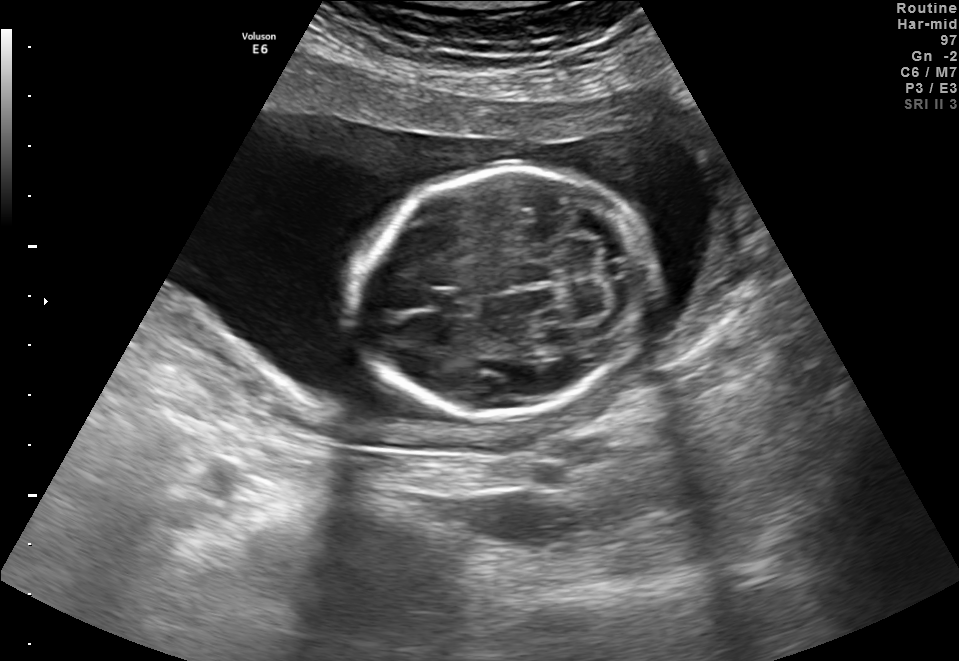
This is a 2D ultrasound frame. Does it show fetal abdomen, fetal brain, fetal femur, fetal thorax, maternal cervix, or other? If it's fetal brain and one of the three standard brain planes (trans-thalamic, trans-cerebellum, trans-ventricular), name which.

Fetal brain (trans-cerebellum plane)